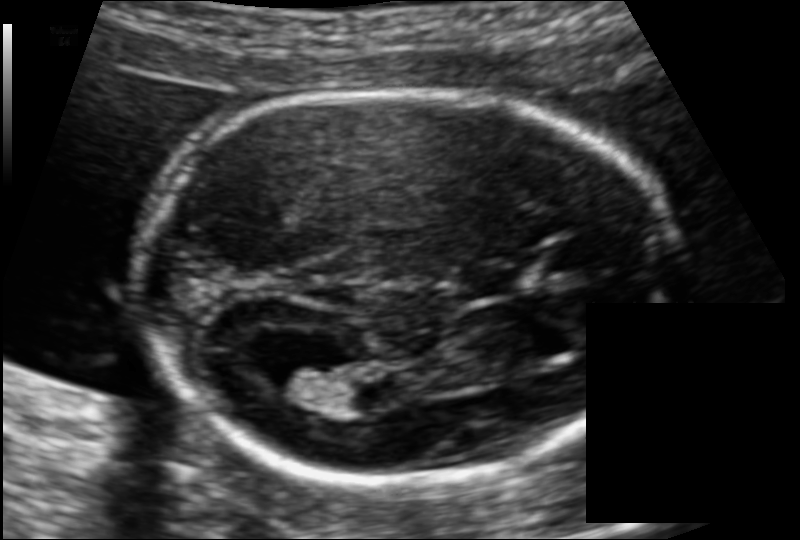
Fetal head ultrasound. Image width: 85.1 mm. Give [x1,y1,x2,y2] bounding boxes for each visible structure among: fetal head, CSP, LV.

Head: [134,91,677,478]
CSP: [460,260,532,302]
Lateral ventricle: [258,352,344,413]